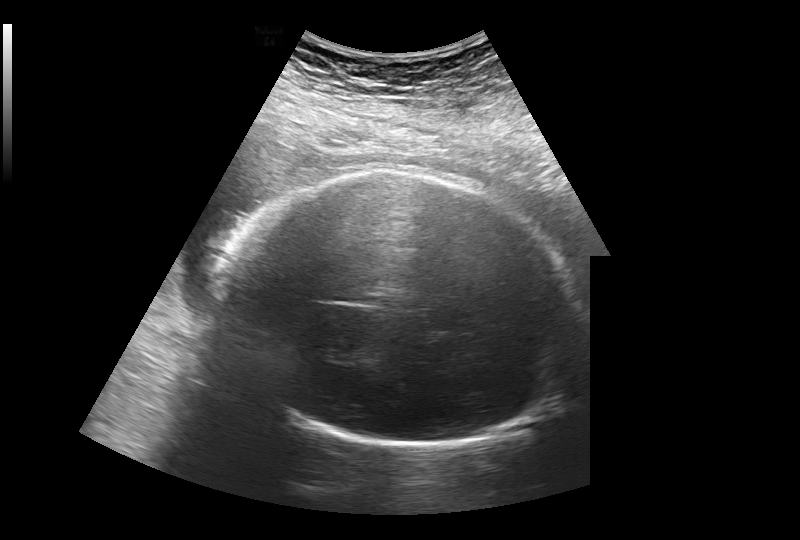
Measure the fetal head circumference shown in this ultrasound image. Image width: 246.2 mm.

Head circumference: 314.3 mm.